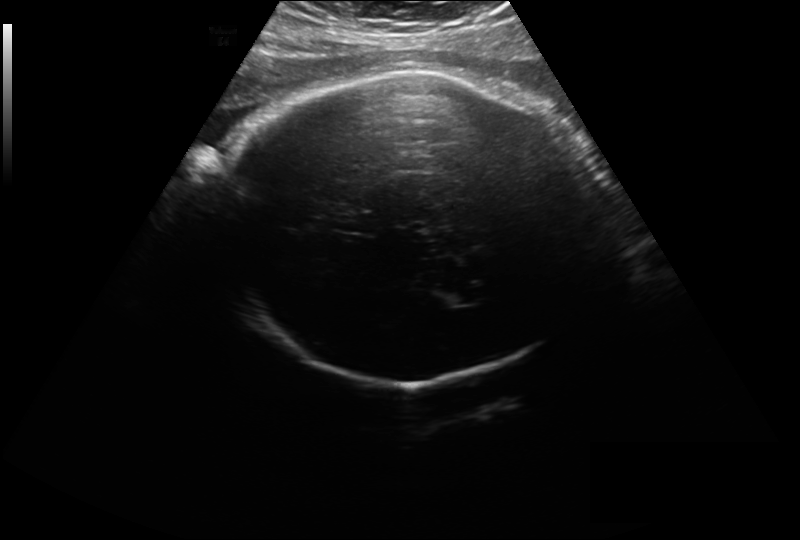
Fetal head ultrasound. Image width: 237.5 mm. Locate the fetal head.

Head: [216,70,602,383]